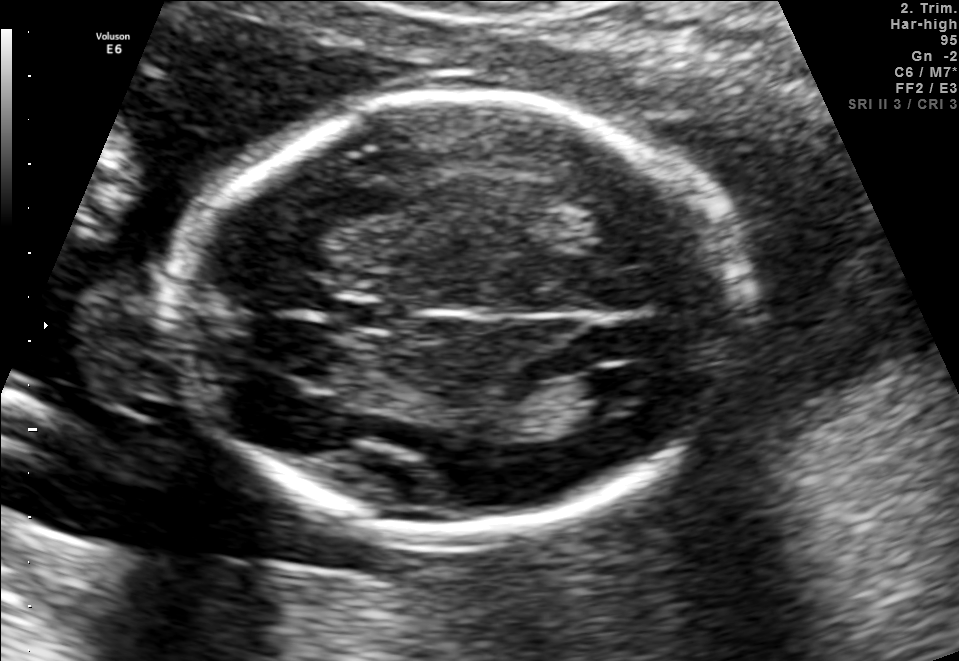
Fetal brain, trans-ventricular plane. Where is the cavum septum pellucidum?

CSP bounding box: [342,302,389,330]